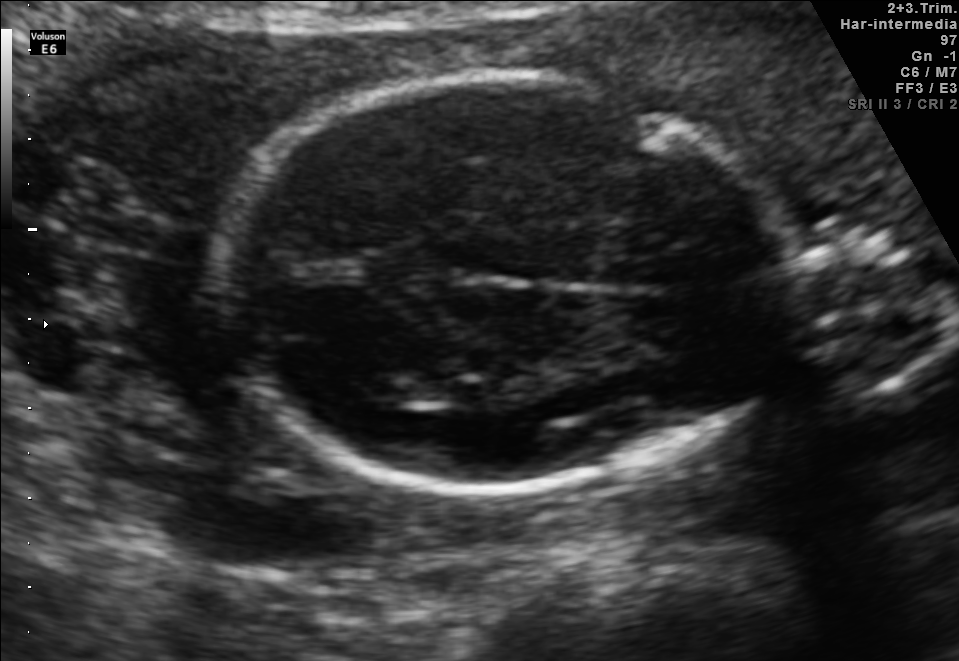
Fetal brain, trans-thalamic plane. Locate the fetal head and, if visible, the cavum septum pellucidum (CSP) and lateral ventricle (LV). Give bounding boxes as [x1,y1,x2,y2].

Head: [217,74,788,491]
Lateral ventricle: [348,373,430,407]